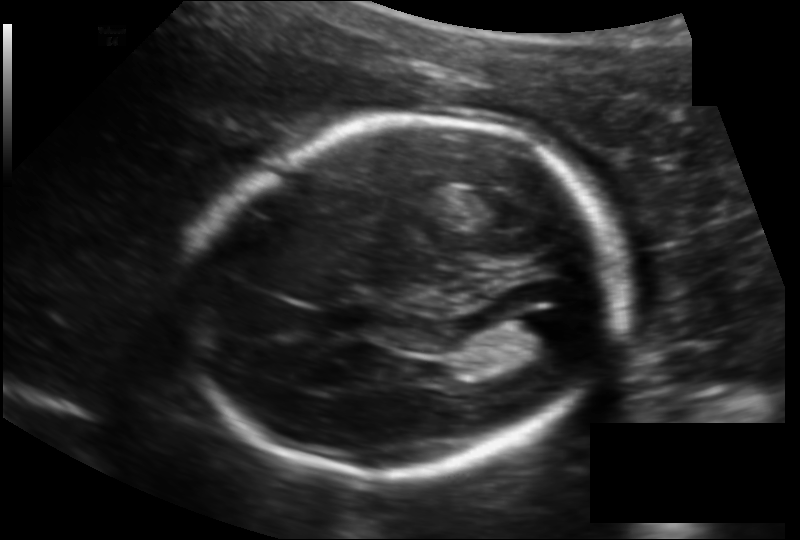
Fetal head ultrasound. Image width: 115.9 mm. Locate the fetal head.

Head: [190,118,618,476]